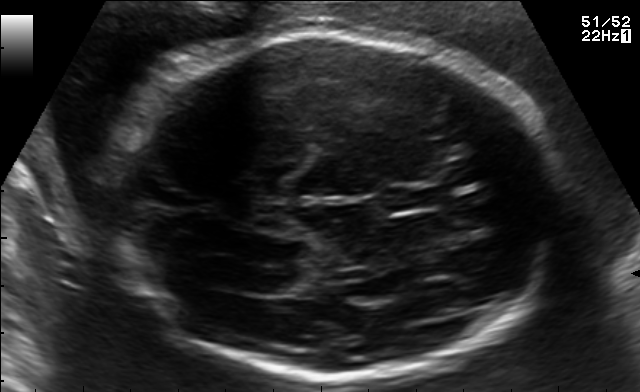
Fetal brain, trans-ventricular plane. Where is the lateral ventricle?

Lateral ventricle bounding box: [229,262,293,295]